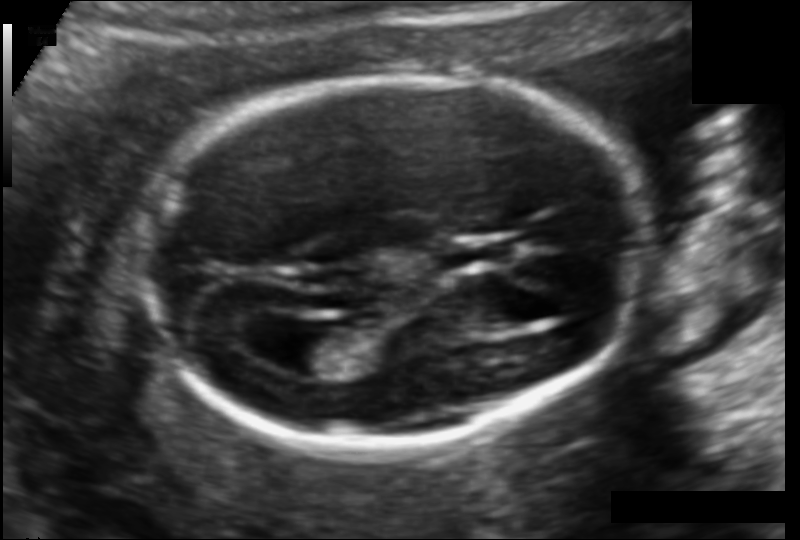
Fetal head ultrasound. Image width: 91.5 mm. Locate the fetal head.

Head: [135,75,647,445]